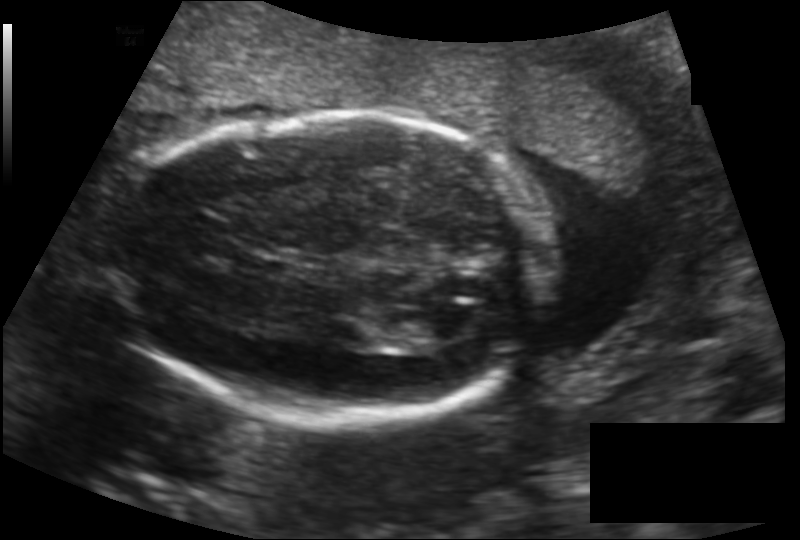
What is the fetal head circumference? Image width is 116.6 mm.

178.3 mm